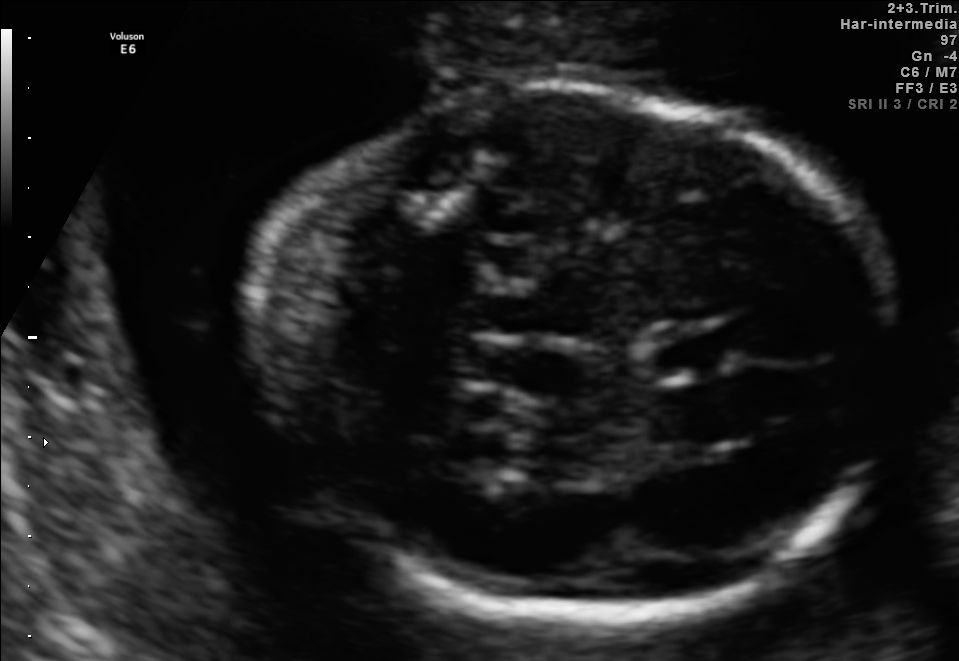
Fetal brain, trans-thalamic plane. Where is the cavum septum pellucidum?

CSP bounding box: [642,316,740,385]